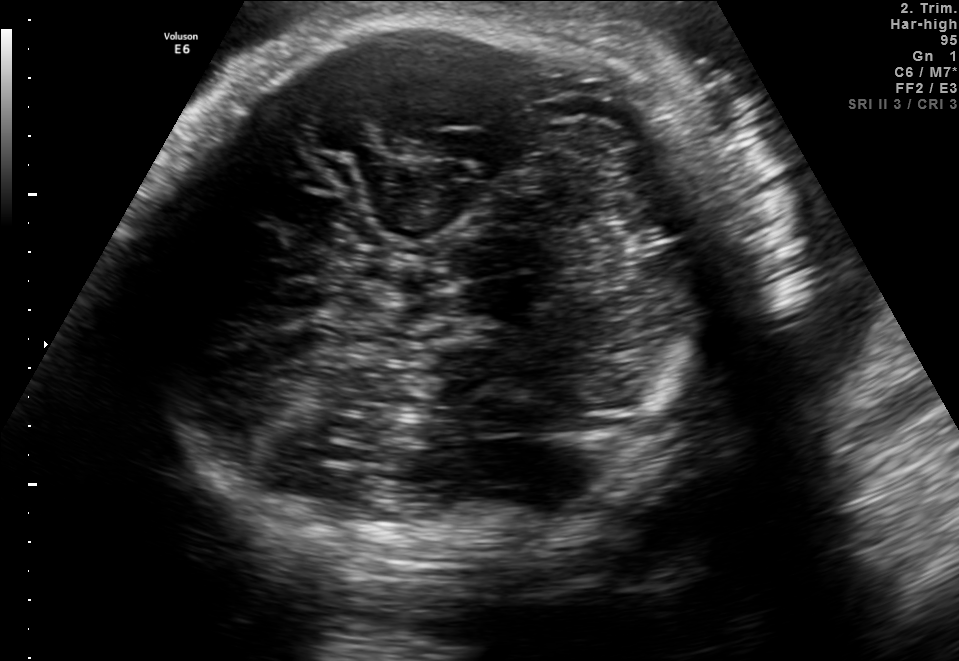
Which standard ultrasound plane is shown: fetal abdomen, fetal brain, fetal femur, fetal thorax, maternal cervix, or other? If it's fetal brain and one of the three standard brain planes (trans-thalamic, trans-cerebellum, trans-ventricular), name which.

Fetal brain (trans-thalamic plane)